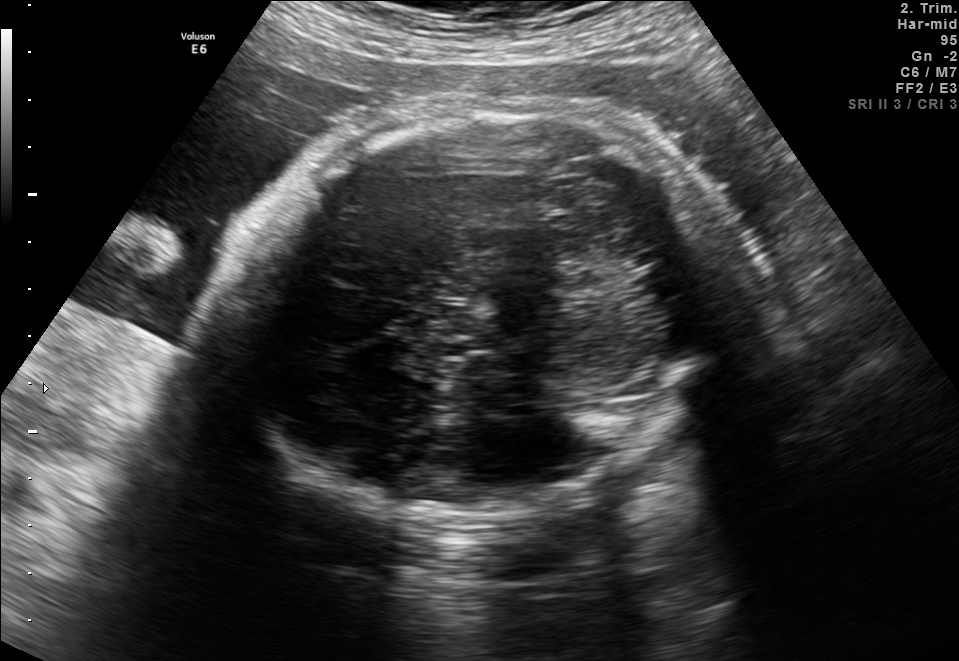
In this fetal brain, trans-cerebellum plane, give bounding boxes for the head outline, cavum septum pellucidum (CSP), and lateral ventricle (LV), where visible.

Head: [240,103,729,518]